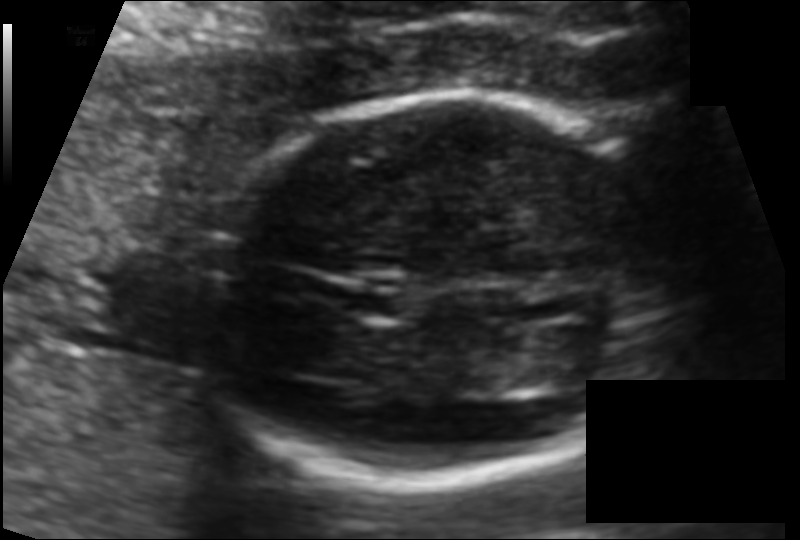
Fetal head ultrasound. Image width: 80.0 mm. Where is the fetal head?

Head bounding box: [191,95,687,486]